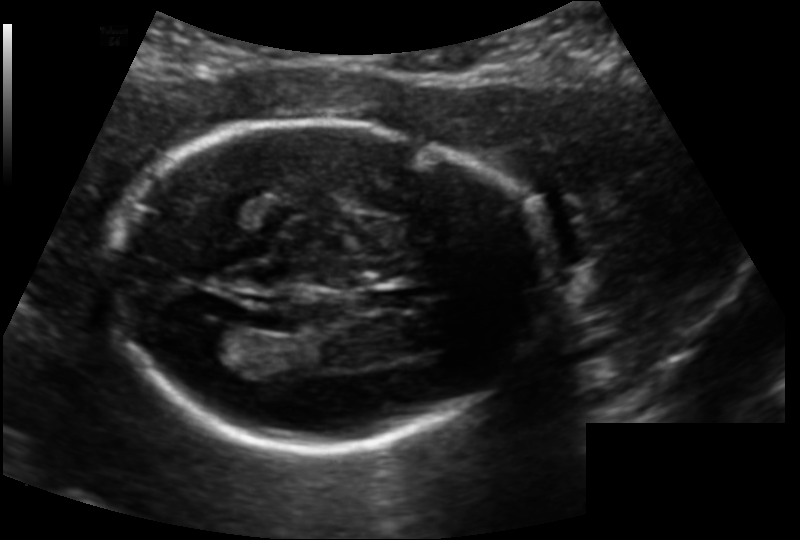
In this fetal head ultrasound, give the bounding box of the cavum septum pellucidum. Image width: 111.5 mm.

[367,289,418,310]